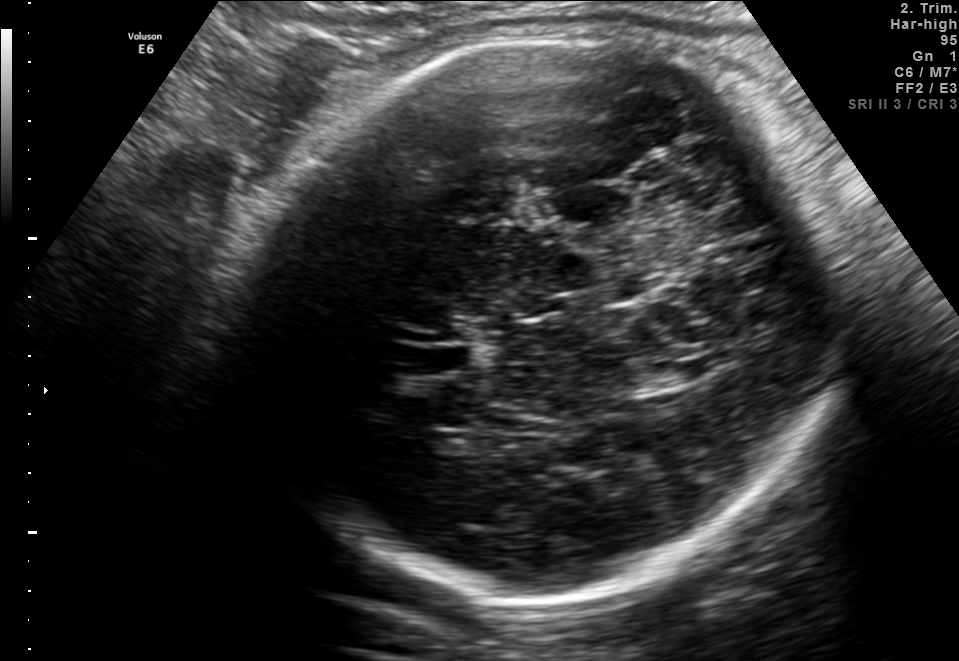
Fetal brain, trans-thalamic plane. Locate the lateral ventricle.

Lateral ventricle: [637,360,697,394]